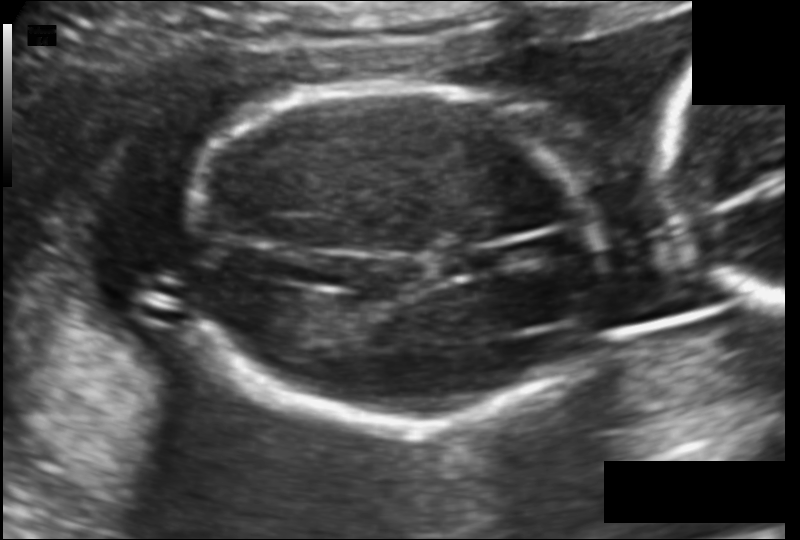
Fetal head ultrasound. Image width: 94.3 mm. Where is the cavum septum pellucidum?

CSP bounding box: [441,248,486,277]